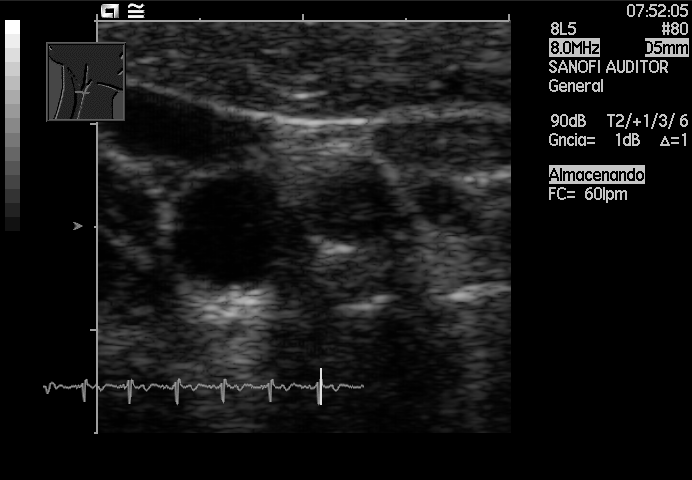
Identify the standard plane in this ultrasound image: fetal abdomen, fetal brain, fetal femur, fetal thorax, maternal cervix, or other. If it's fetal brain and one of the three standard brain planes (trans-thalamic, trans-cerebellum, trans-ventricular), name which.

Other